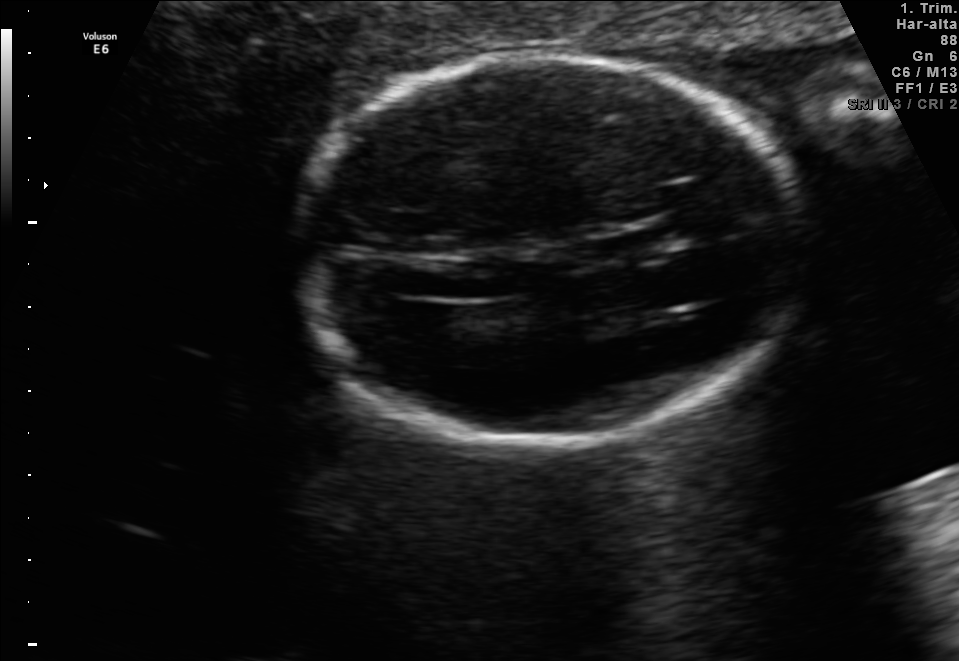
This is a 2D ultrasound frame. Does it show fetal abdomen, fetal brain, fetal femur, fetal thorax, maternal cervix, or other? If it's fetal brain and one of the three standard brain planes (trans-thalamic, trans-cerebellum, trans-ventricular), name which.

Fetal brain (trans-thalamic plane)